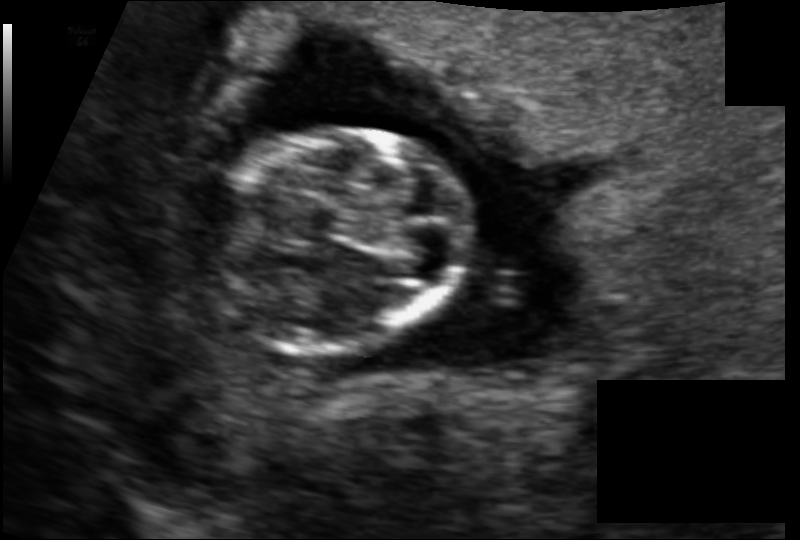
Fetal head ultrasound. Image width: 77.7 mm. Locate the fetal head.

Head: [204,129,468,349]